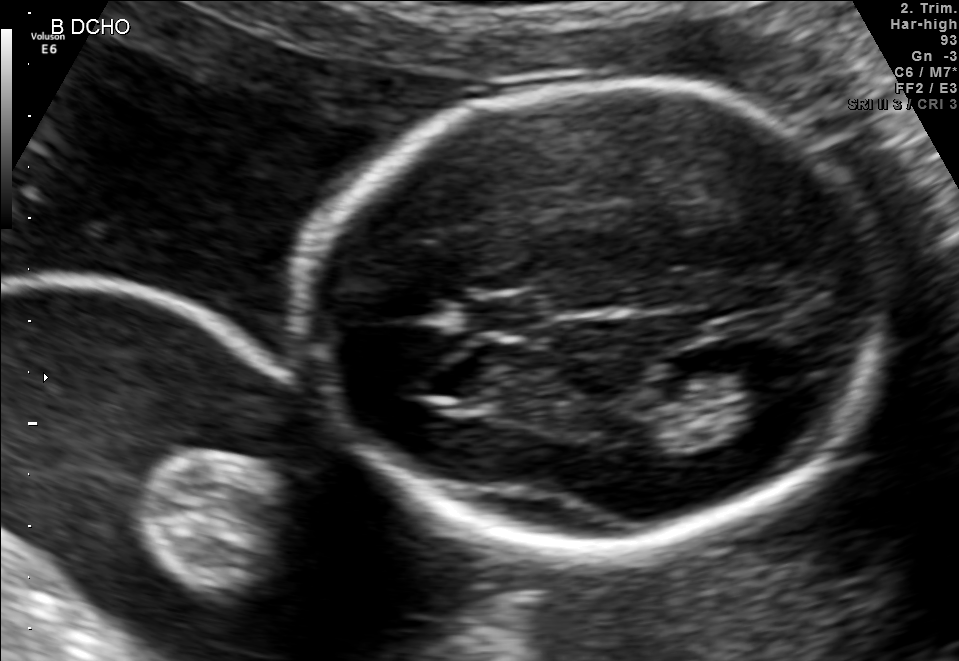
In this fetal brain, trans-thalamic plane, give bounding boxes for the head outline, cavum septum pellucidum (CSP), and lateral ventricle (LV), where visible.

Head: [305,81,870,548]
CSP: [463,293,543,334]
Lateral ventricle: [709,331,813,421]